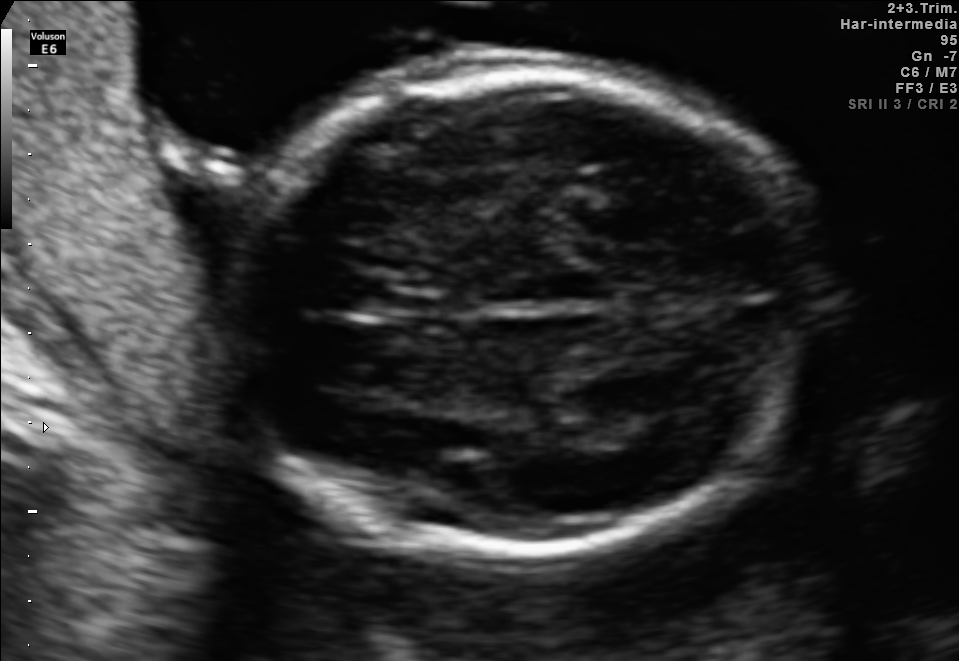
Fetal brain, trans-thalamic plane. Where is the fetal head?

Head bounding box: [209,74,800,555]